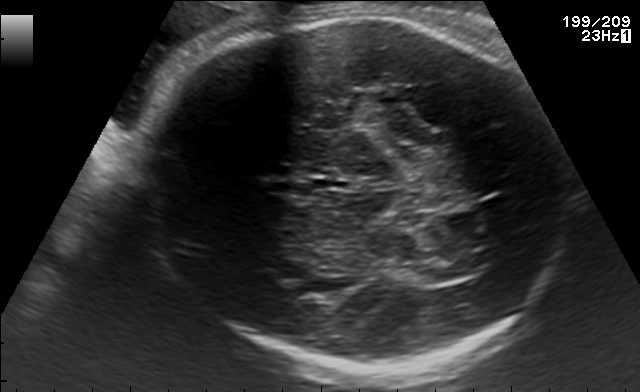
Fetal brain, trans-thalamic plane. Where is the fetal head?

Head bounding box: [146,14,565,372]